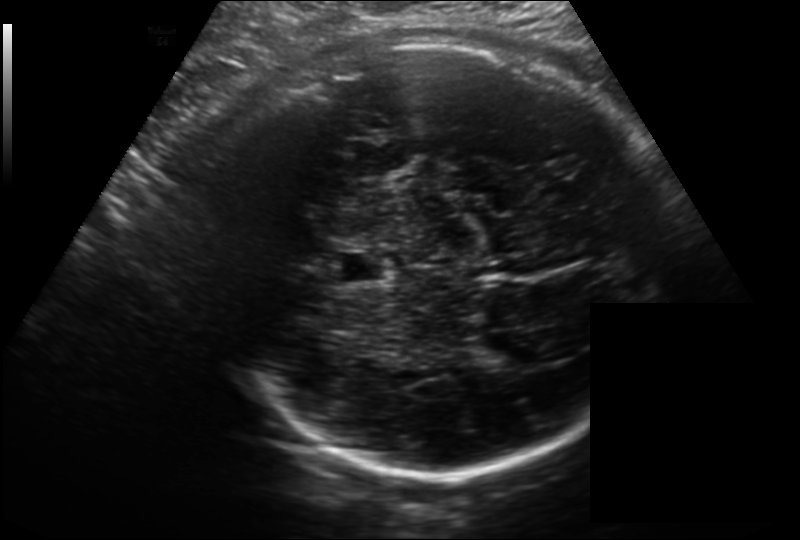
In this fetal head ultrasound, give bounding boxes for the head outline, cavum septum pellucidum (CSP), and lateral ventricle (LV), where visible. Image width: 171.5 mm.

Head: [210,38,668,473]
CSP: [333,251,392,282]
Lateral ventricle: [473,332,535,371]